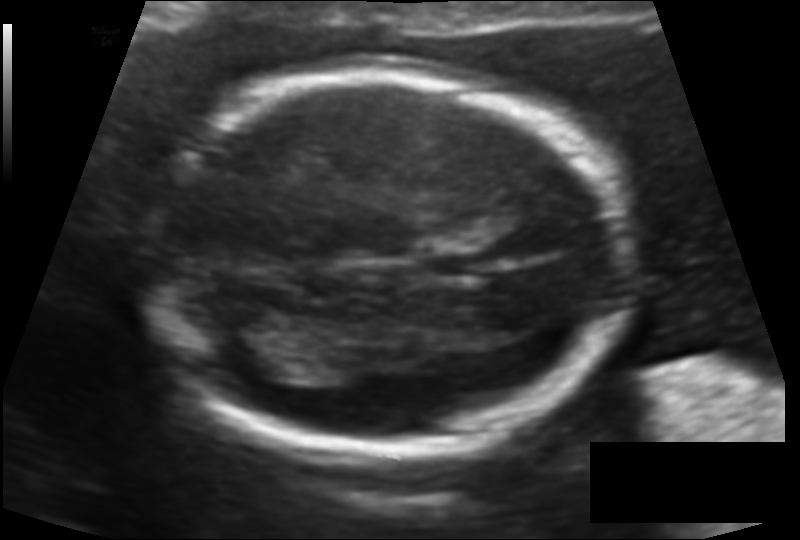
Fetal head ultrasound. Image width: 92.6 mm. Where is the lateral ventricle?

Lateral ventricle bounding box: [203,303,308,382]